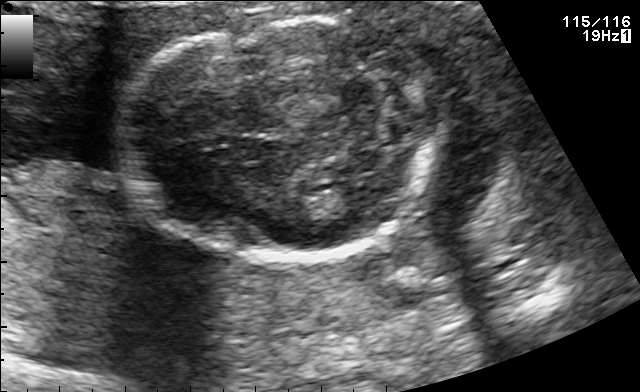
This is a 2D ultrasound frame. Does it show fetal abdomen, fetal brain, fetal femur, fetal thorax, maternal cervix, or other? If it's fetal brain and one of the three standard brain planes (trans-thalamic, trans-cerebellum, trans-ventricular), name which.

Fetal brain